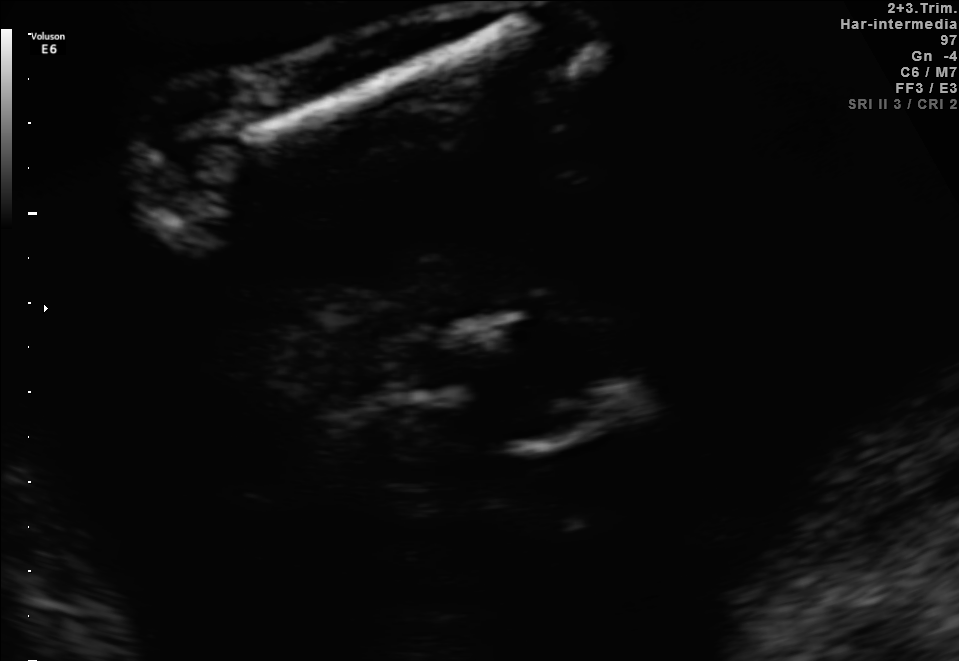
This is a 2D ultrasound frame. Does it show fetal abdomen, fetal brain, fetal femur, fetal thorax, maternal cervix, or other? If it's fetal brain and one of the three standard brain planes (trans-thalamic, trans-cerebellum, trans-ventricular), name which.

Fetal femur